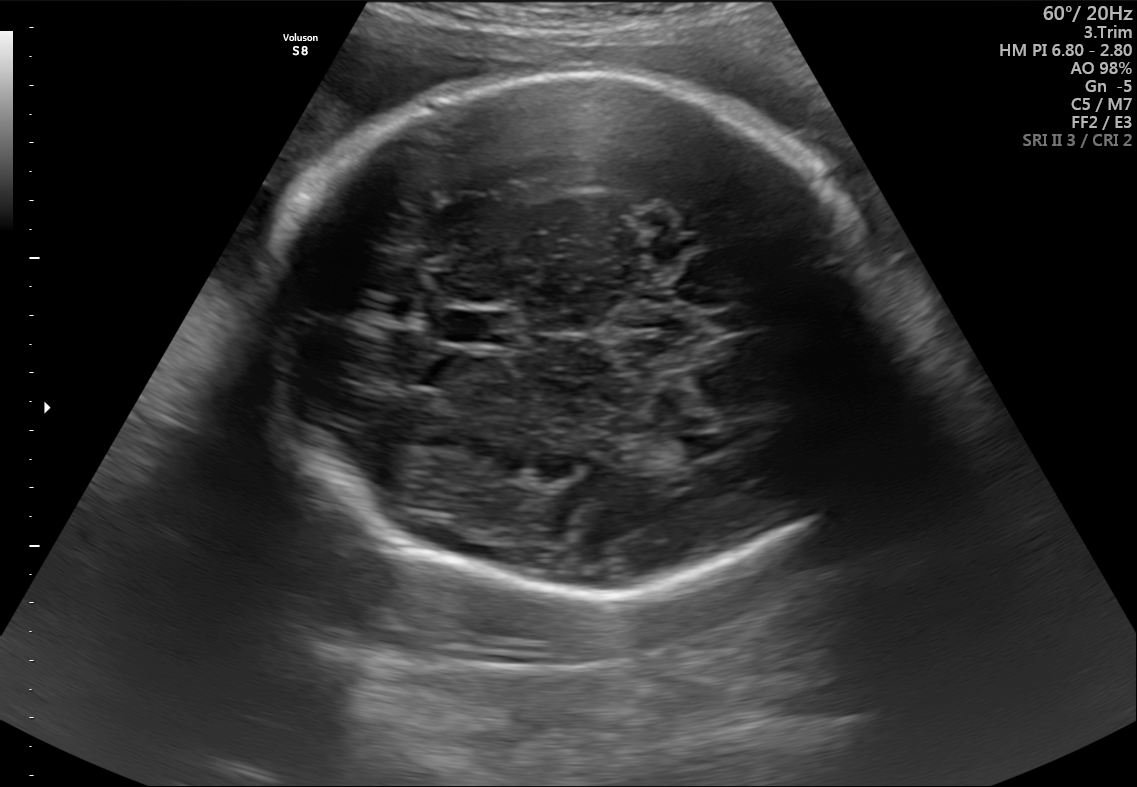
Fetal brain, trans-thalamic plane. Locate the cavum septum pellucidum.

CSP: [445,310,515,345]